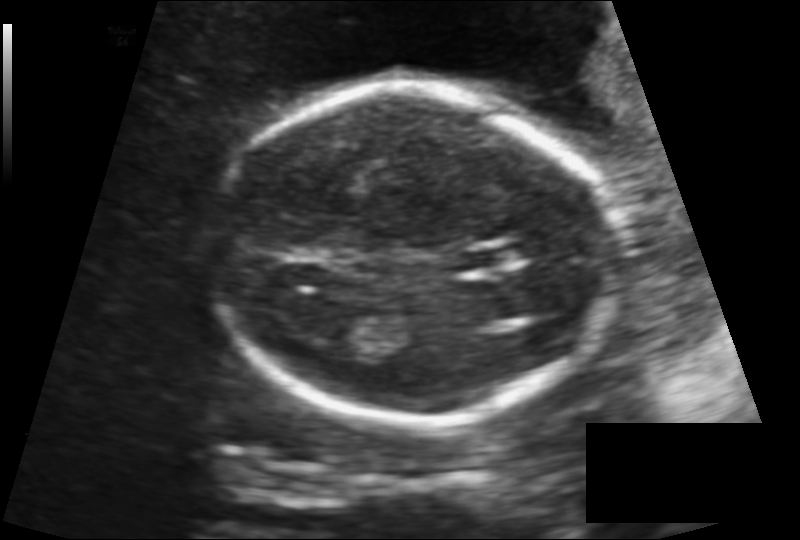
Fetal head ultrasound. Image width: 110.1 mm. Locate the lateral ventricle.

Lateral ventricle: [314,299,376,346]